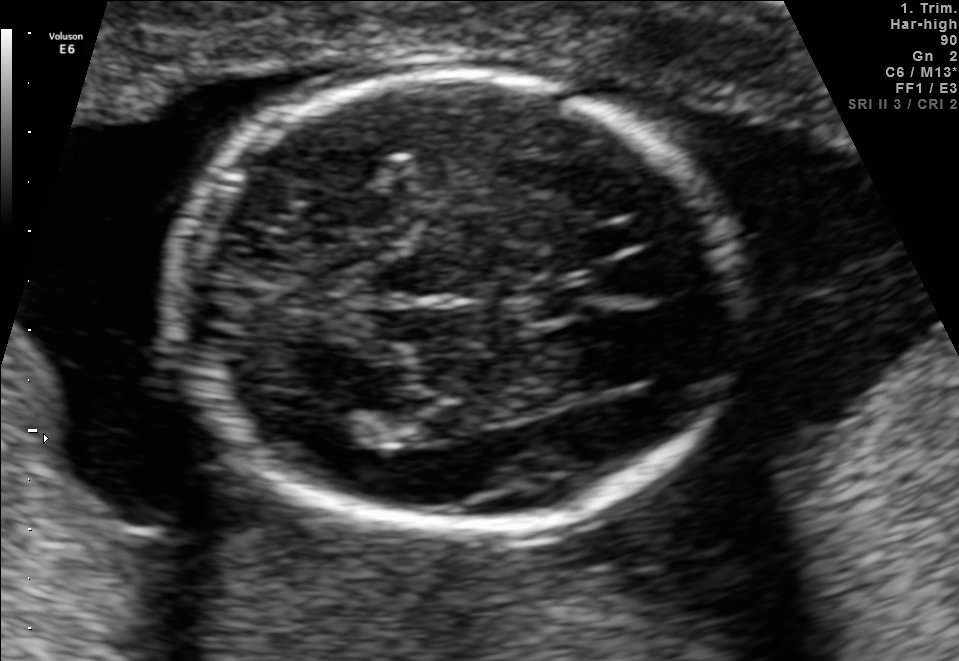
Which standard ultrasound plane is shown: fetal abdomen, fetal brain, fetal femur, fetal thorax, maternal cervix, or other? If it's fetal brain and one of the three standard brain planes (trans-thalamic, trans-cerebellum, trans-ventricular), name which.

Fetal brain (trans-thalamic plane)